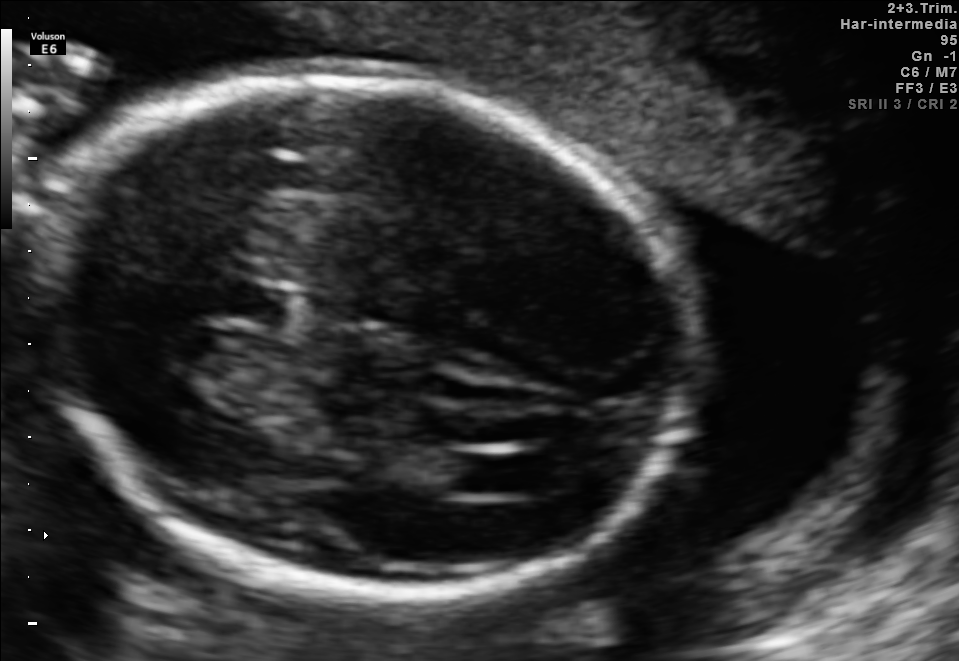
Fetal brain, trans-ventricular plane. Where is the lateral ventricle?

Lateral ventricle bounding box: [451,455,514,493]